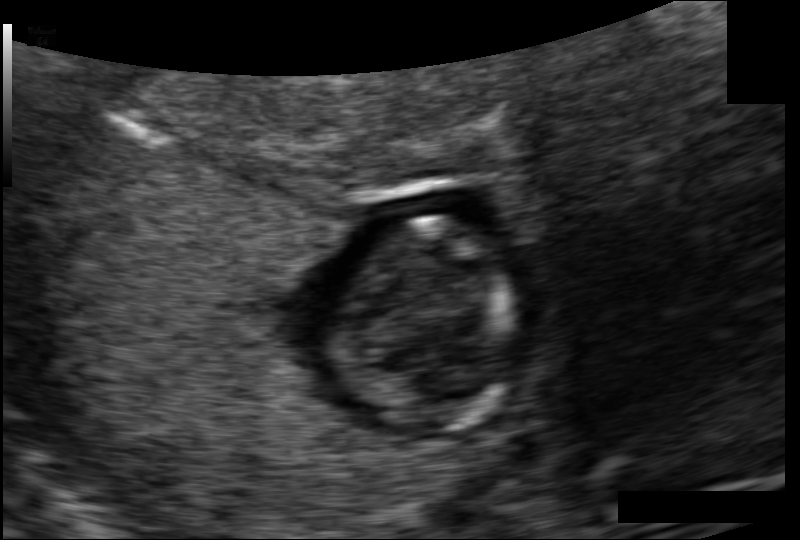
Fetal head ultrasound. Image width: 78.5 mm. Where is the fetal head?

Head bounding box: [342,219,513,429]